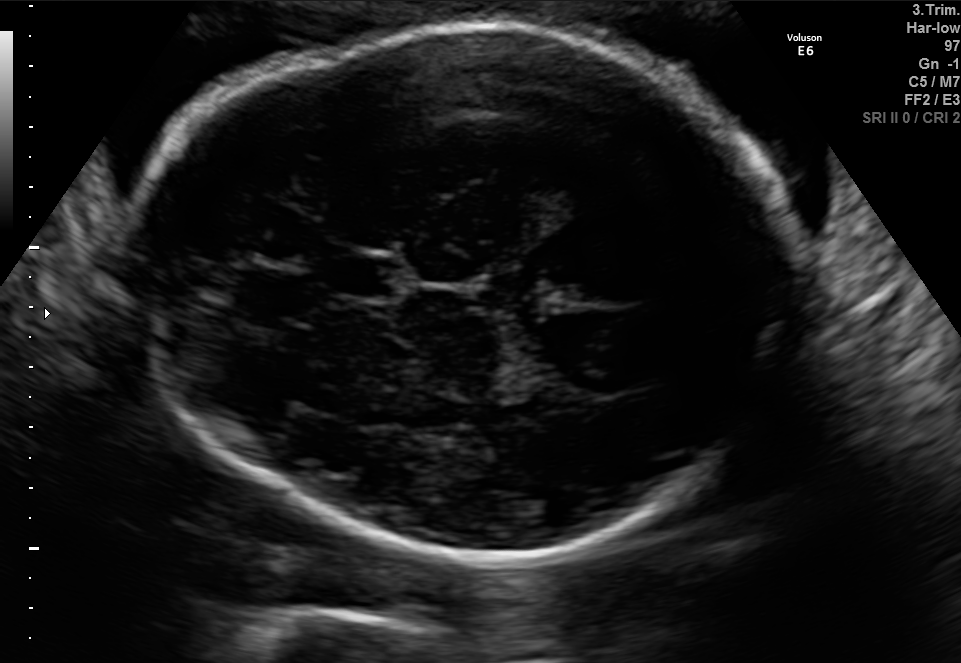
Fetal brain, trans-thalamic plane. Where is the fetal head?

Head bounding box: [121,24,800,561]